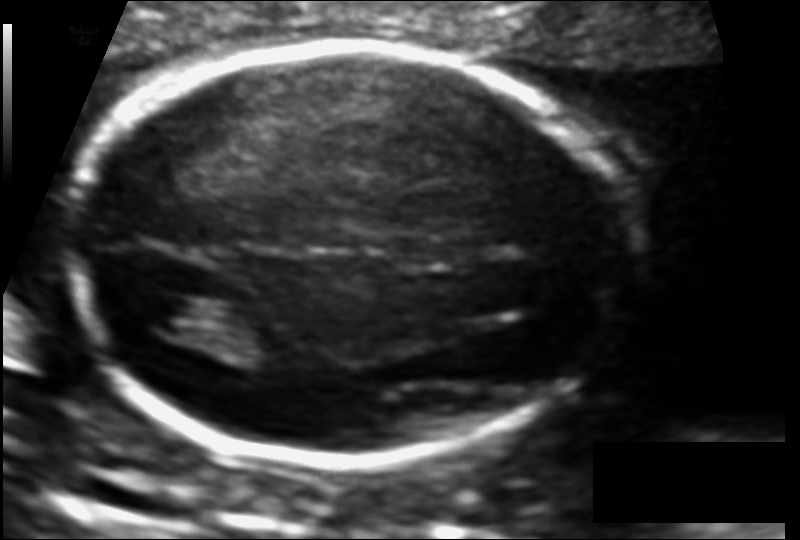
From this fetal ultrasound, estimate the head circumference (image width 88.9 mm).

Head circumference: 178.2 mm.